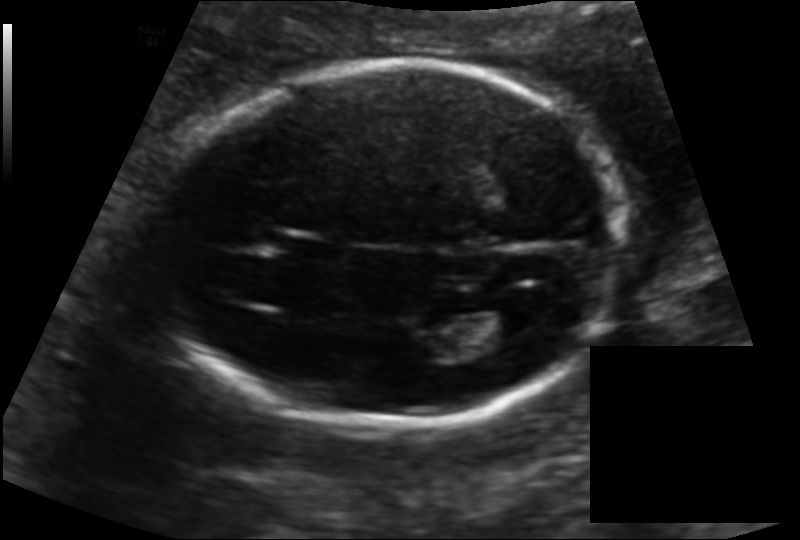
In this fetal head ultrasound, give the bounding box of the fetal head. Image width: 110.8 mm.

[163,64,619,426]